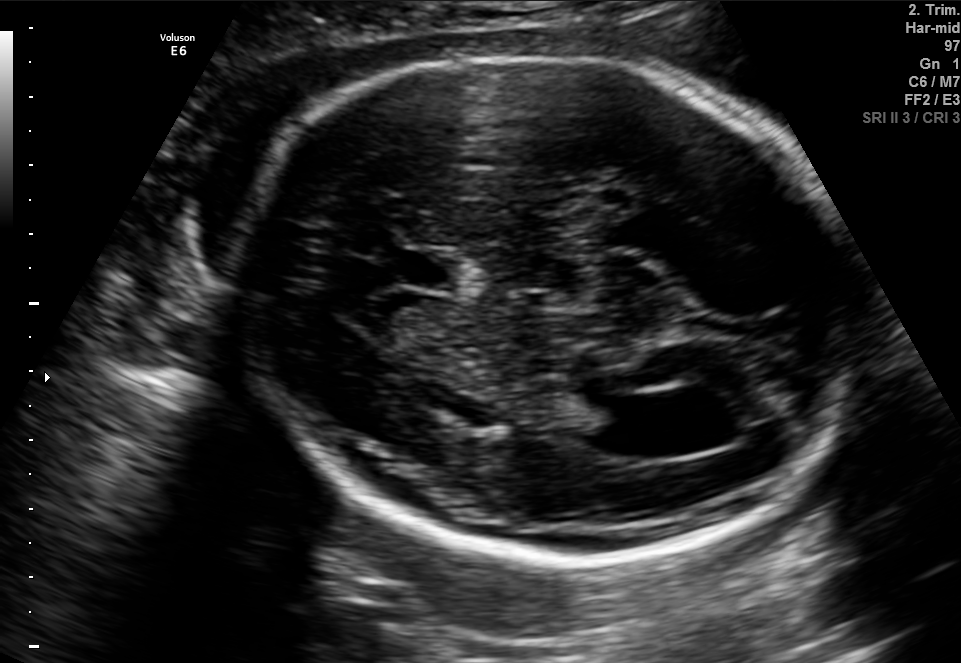
In this fetal brain, trans-ventricular plane, give the bounding box of the cavum septum pellucidum.

[367,240,481,299]